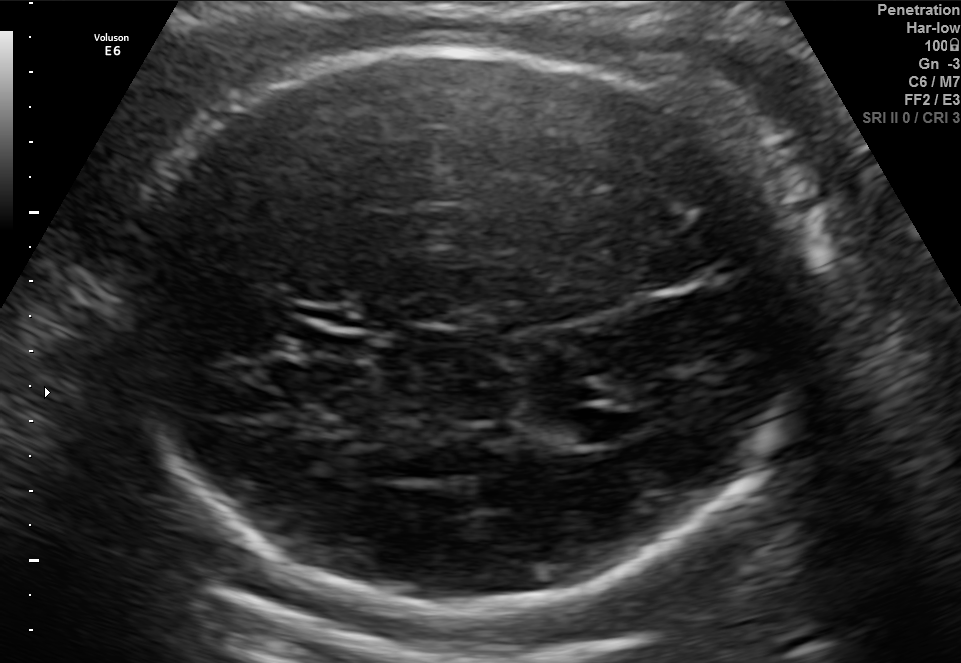
Fetal brain, trans-ventricular plane. Where is the lateral ventricle?

Lateral ventricle bounding box: [556,404,626,446]